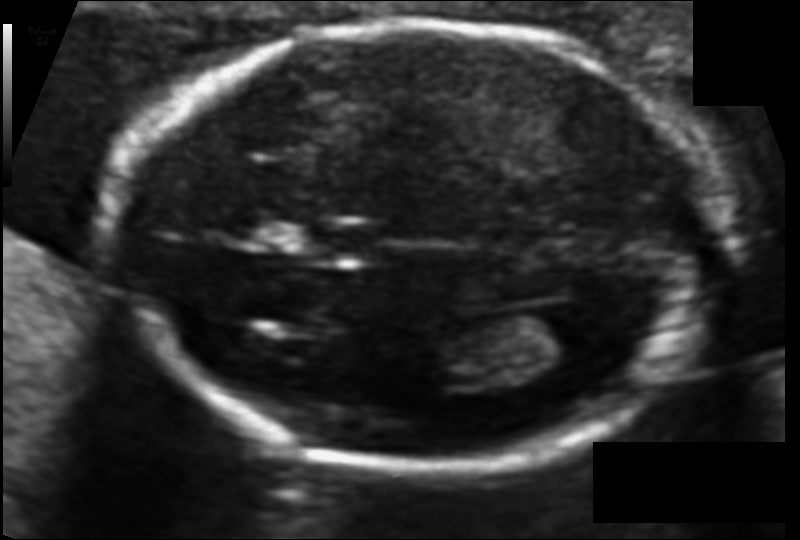
Estimate the fetal head circumference from this 2D ultrasound. Image width: 75.0 mm.

Head circumference: 159.3 mm.